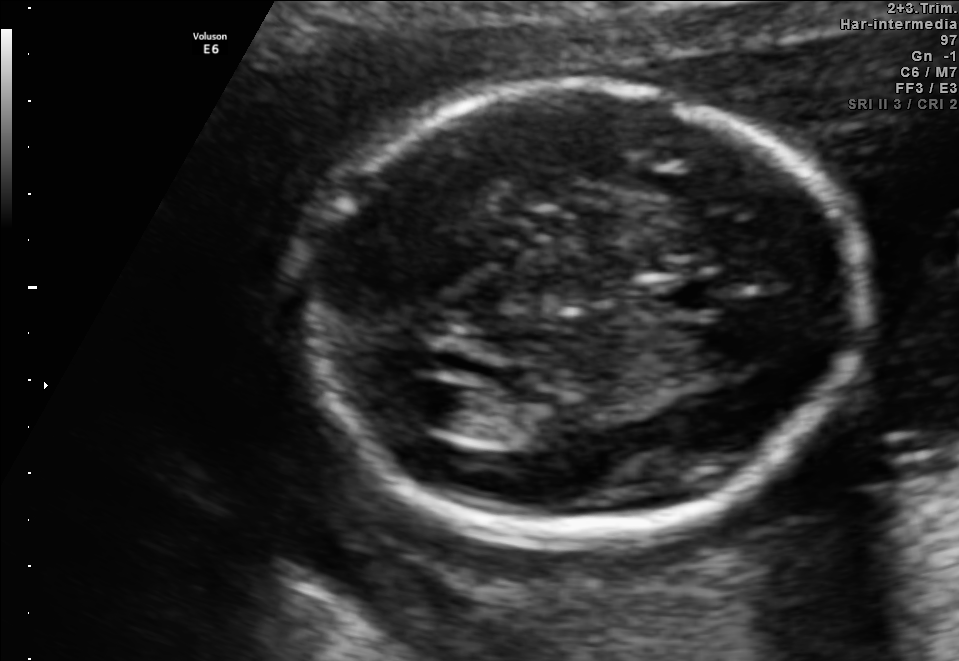
Fetal brain, trans-ventricular plane. Give [x1,y1,x2,y2] bounding boxes for each visible structure among: fetal head, CSP, LV.

Head: [279,72,876,553]
CSP: [635,276,727,317]
Lateral ventricle: [383,368,476,436]